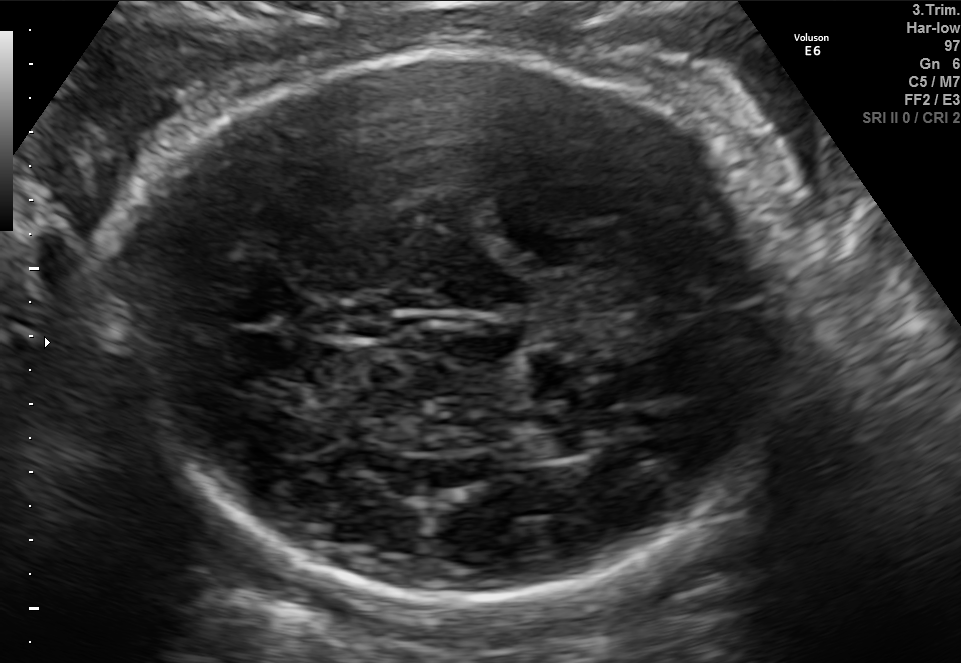
Fetal brain, trans-thalamic plane. Where is the cavum septum pellucidum?

CSP bounding box: [337,304,397,336]